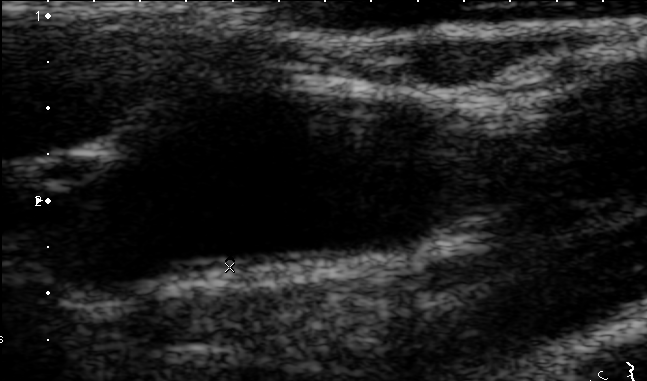
Classify this ultrasound image as one of these — fetal abdomen, fetal brain, fetal femur, fetal thorax, maternal cervix, or other. If it's fetal brain and one of the three standard brain planes (trans-thalamic, trans-cerebellum, trans-ventricular), name which.

Other